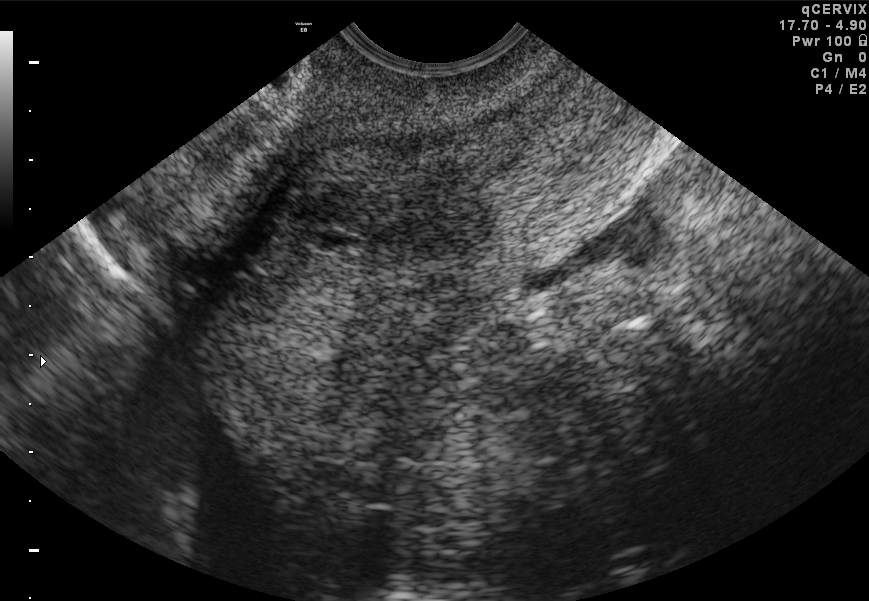
Which standard ultrasound plane is shown: fetal abdomen, fetal brain, fetal femur, fetal thorax, maternal cervix, or other? If it's fetal brain and one of the three standard brain planes (trans-thalamic, trans-cerebellum, trans-ventricular), name which.

Maternal cervix